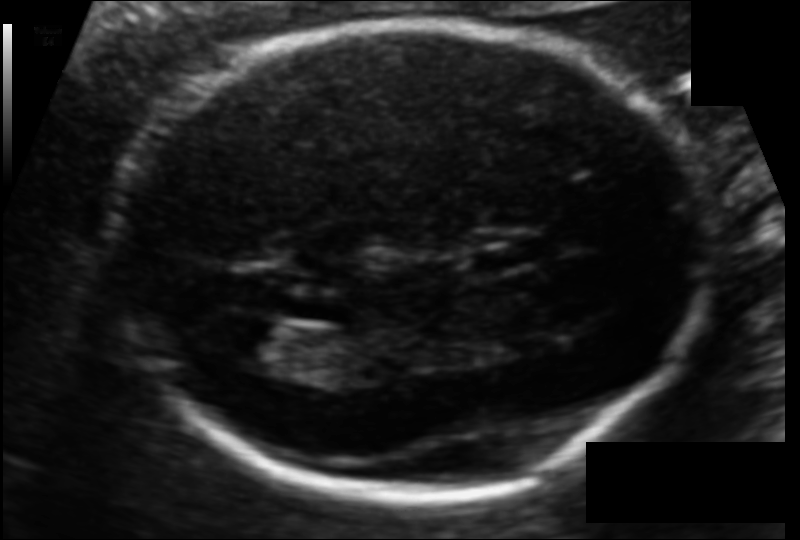
Fetal head ultrasound. Image width: 85.1 mm. Where is the cavum septum pellucidum?

CSP bounding box: [462,231,544,279]